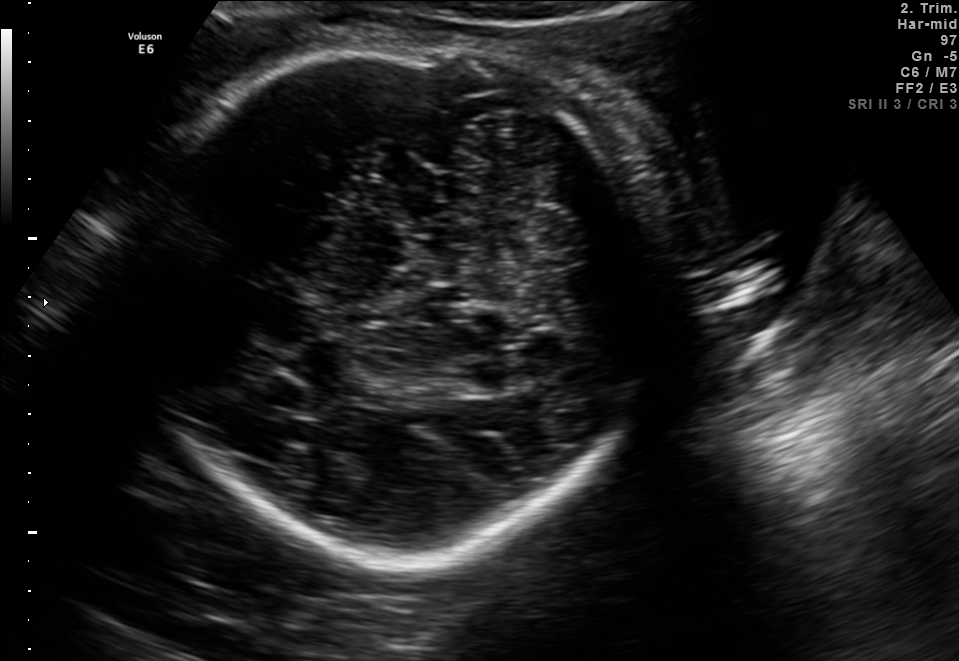
Fetal brain, trans-cerebellum plane. Locate the fetal head.

Head: [134,45,649,554]